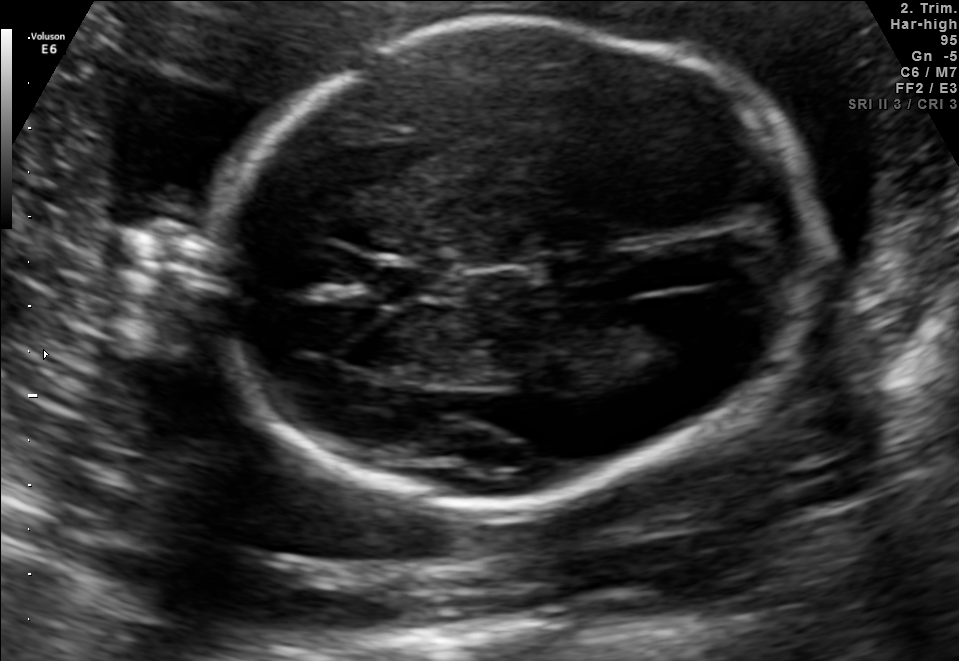
Which standard ultrasound plane is shown: fetal abdomen, fetal brain, fetal femur, fetal thorax, maternal cervix, or other? If it's fetal brain and one of the three standard brain planes (trans-thalamic, trans-cerebellum, trans-ventricular), name which.

Fetal brain (trans-ventricular plane)